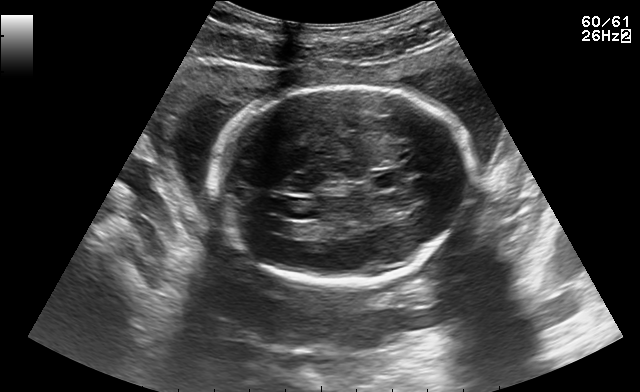
Fetal brain, trans-ventricular plane. Locate the fetal head.

Head: [205,84,472,286]